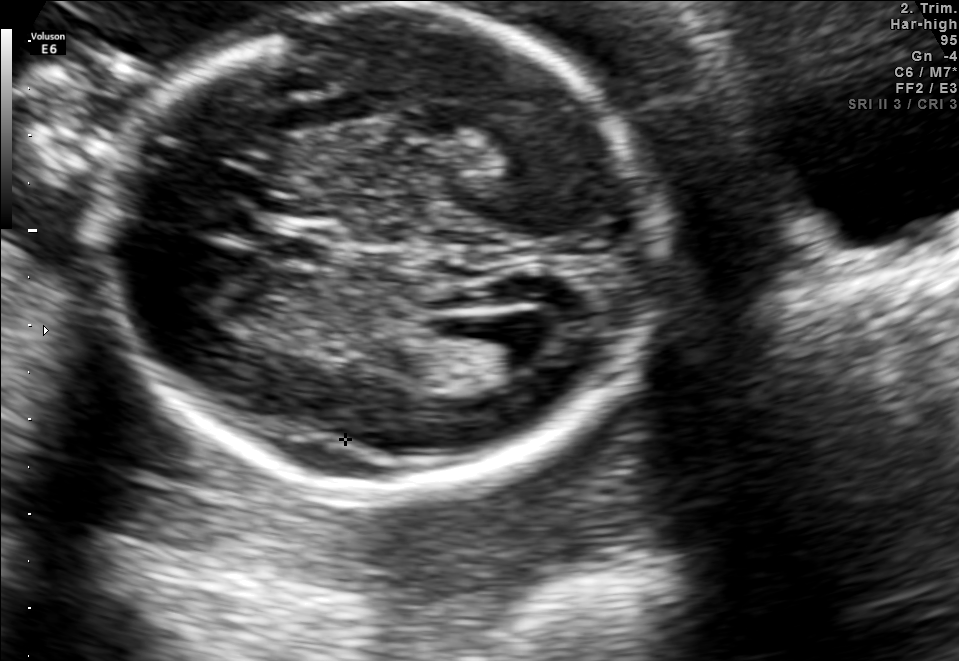
In this fetal brain, trans-ventricular plane, give the bounding box of the lateral ventricle.

[465,300,565,382]